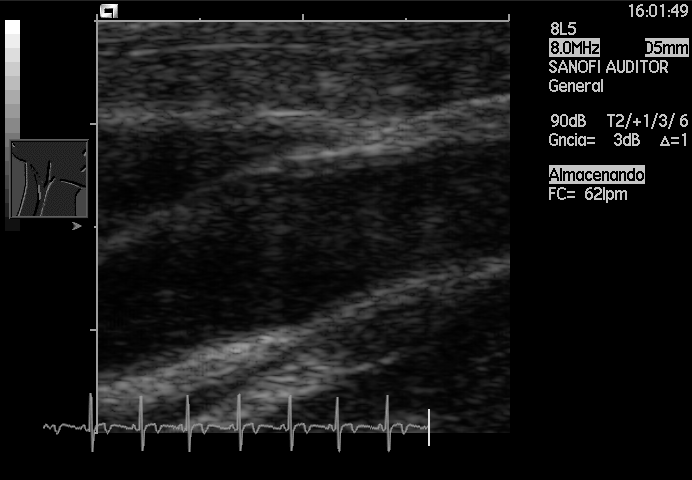
Classify this ultrasound image as one of these — fetal abdomen, fetal brain, fetal femur, fetal thorax, maternal cervix, or other. If it's fetal brain and one of the three standard brain planes (trans-thalamic, trans-cerebellum, trans-ventricular), name which.

Other